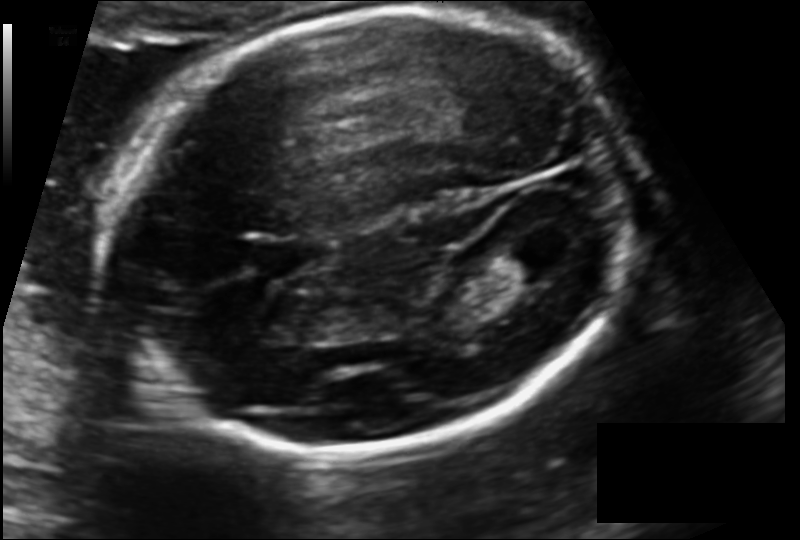
Estimate the fetal head circumference from this 2D ultrasound.

Head circumference: 204.9 mm (image width 105.5 mm).